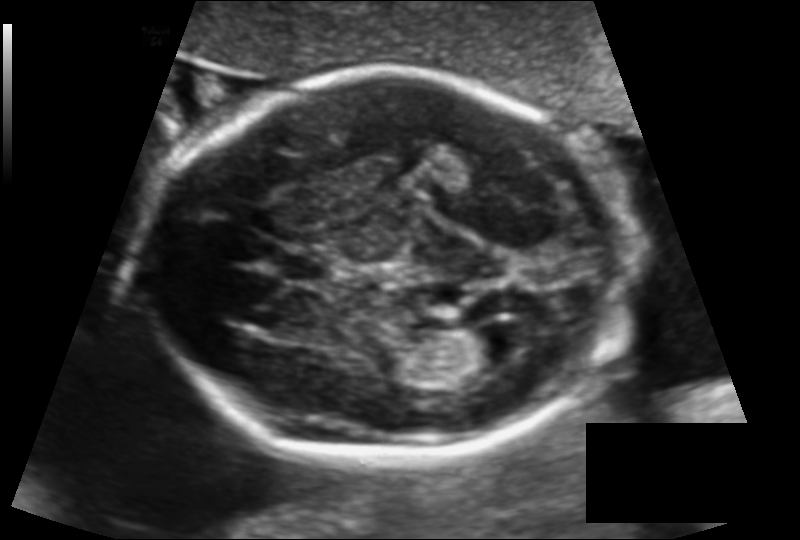
Fetal head ultrasound. Image width: 103.5 mm. Give [x1,y1,x2,y2] bounding boxes for each visible structure among: fetal head, CSP, LV.

Head: [146,70,632,457]
CSP: [278,248,338,283]
Lateral ventricle: [454,317,531,375]